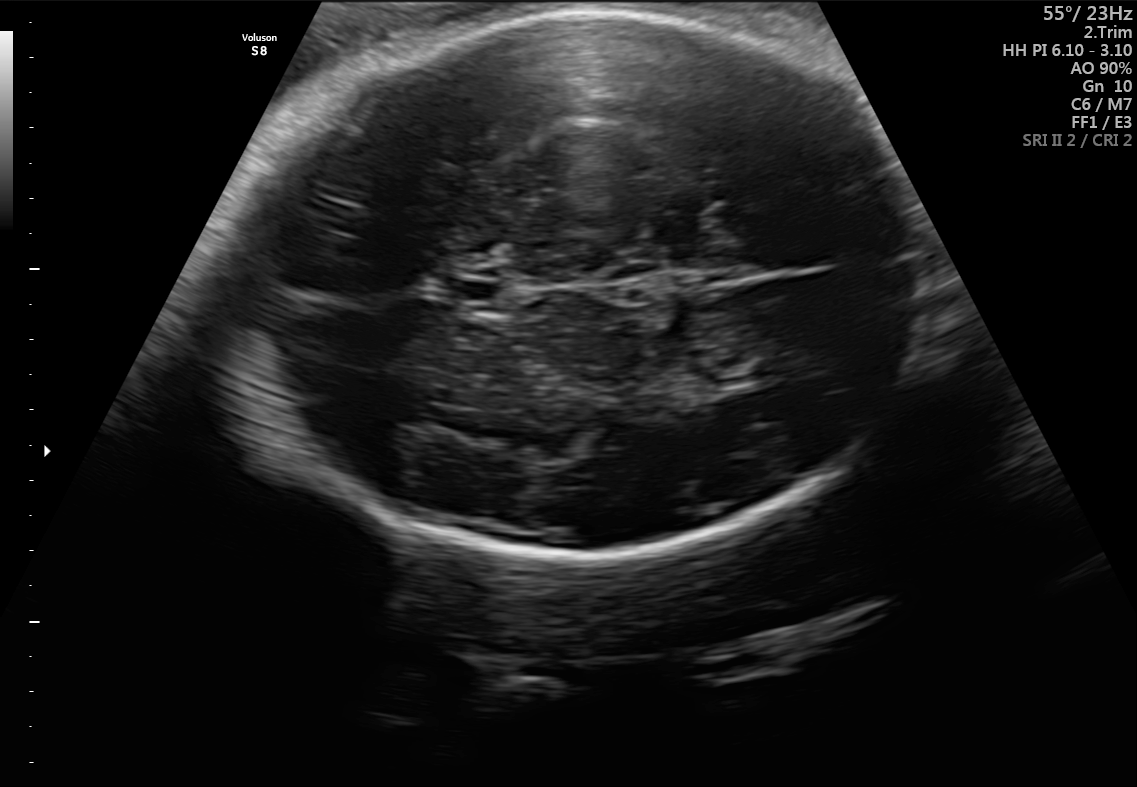
Fetal brain, trans-thalamic plane. Locate the fetal head and, if visible, the cavum septum pellucidum (CSP) and lateral ventricle (LV). Give bounding boxes as [x1,y1,x2,y2].

Head: [225,10,921,568]
CSP: [446,278,501,302]